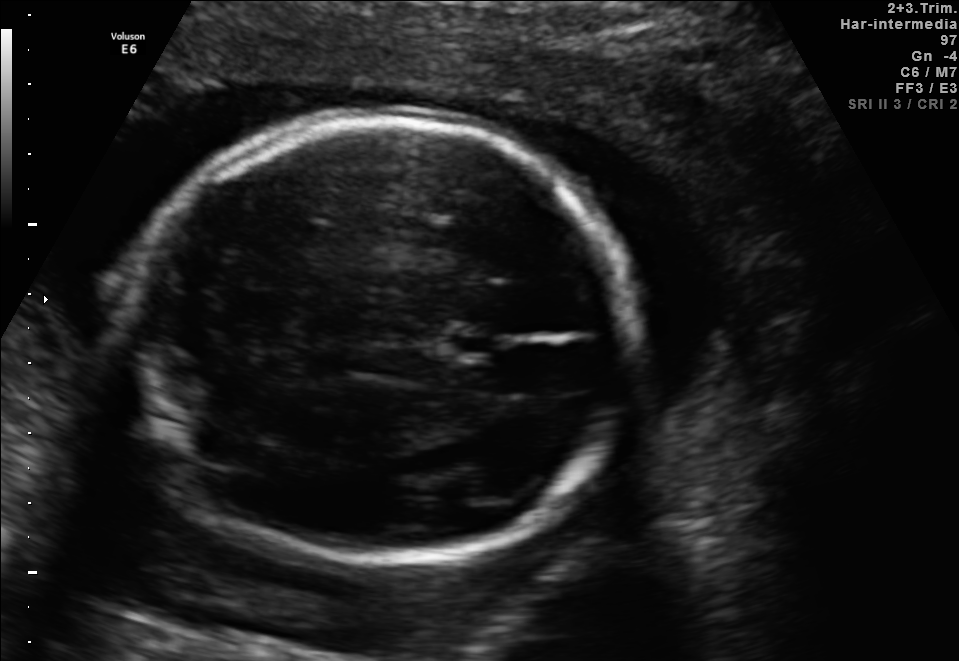
Fetal brain, trans-thalamic plane. Give [x1,y1,x2,y2] bounding boxes for each visible structure among: fetal head, CSP, LV.

Head: [128,115,633,558]
CSP: [452,335,497,354]